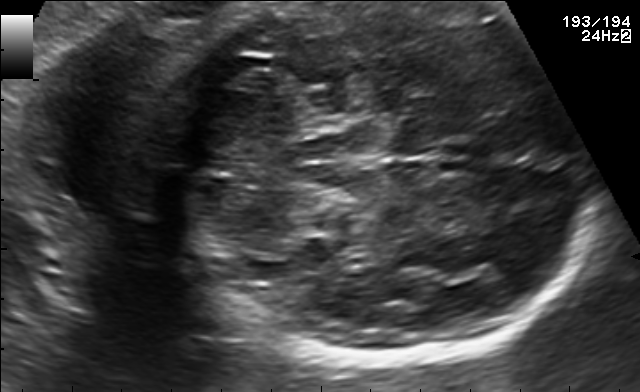
Fetal brain, trans-cerebellum plane. Give [x1,y1,x2,y2] bounding boxes for each visible structure among: fetal head, CSP, LV.

Head: [176,2,584,369]